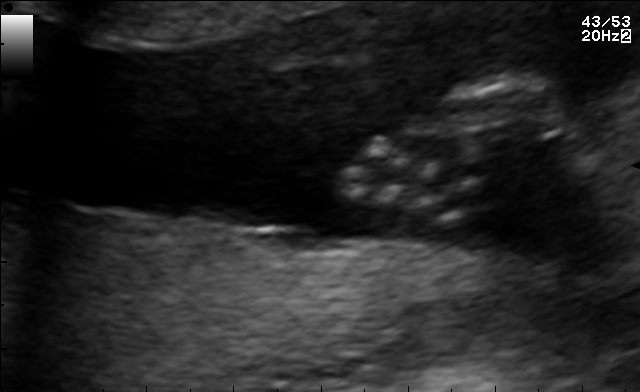
Which standard ultrasound plane is shown: fetal abdomen, fetal brain, fetal femur, fetal thorax, maternal cervix, or other? If it's fetal brain and one of the three standard brain planes (trans-thalamic, trans-cerebellum, trans-ventricular), name which.

Other